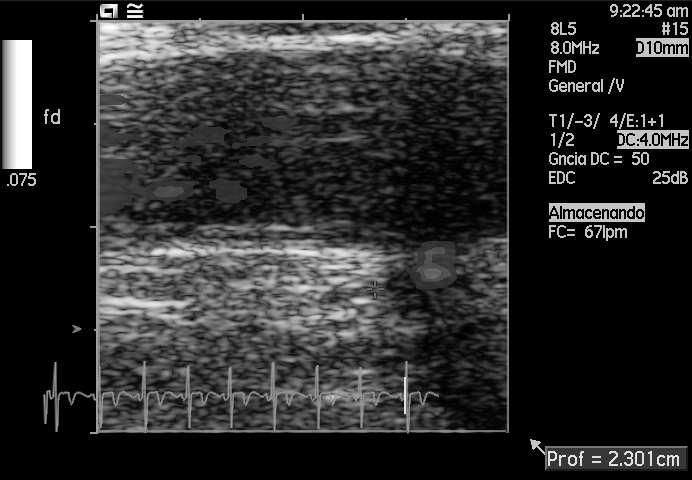
Classify this ultrasound image as one of these — fetal abdomen, fetal brain, fetal femur, fetal thorax, maternal cervix, or other. If it's fetal brain and one of the three standard brain planes (trans-thalamic, trans-cerebellum, trans-ventricular), name which.

Other